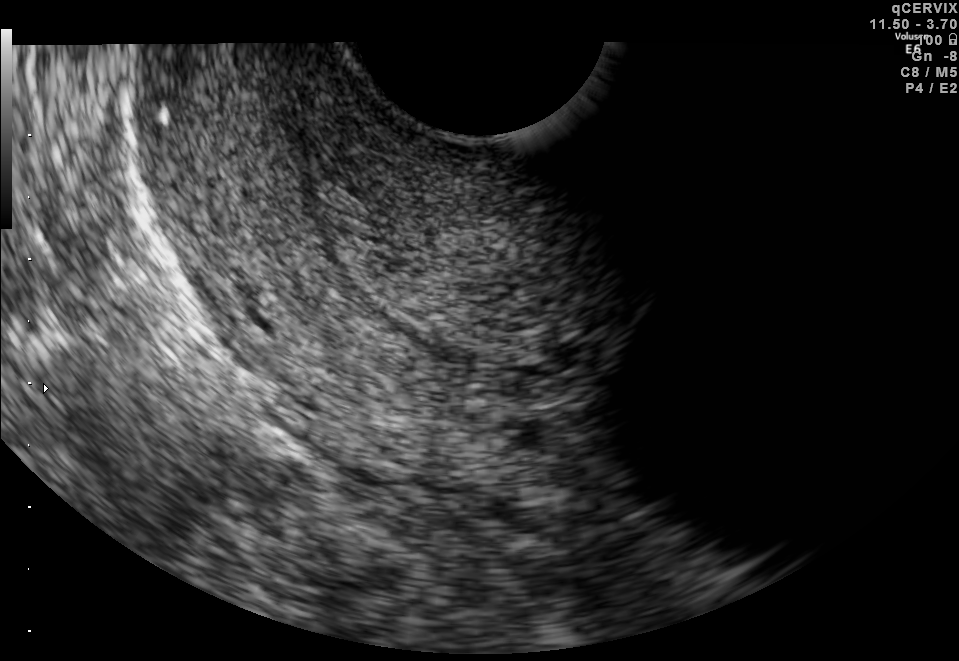
Classify this ultrasound image as one of these — fetal abdomen, fetal brain, fetal femur, fetal thorax, maternal cervix, or other. If it's fetal brain and one of the three standard brain planes (trans-thalamic, trans-cerebellum, trans-ventricular), name which.

Maternal cervix